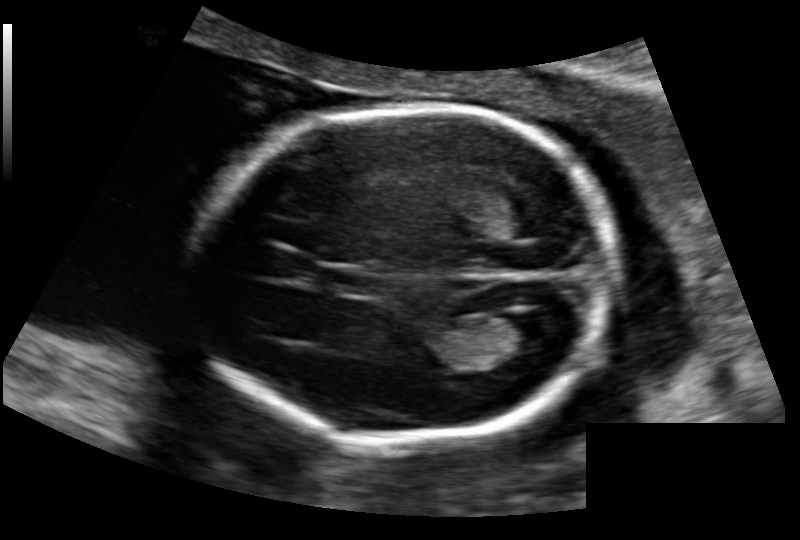
Fetal head ultrasound. Image width: 108.9 mm. Locate the cavum septum pellucidum.

CSP: [325,267,377,297]